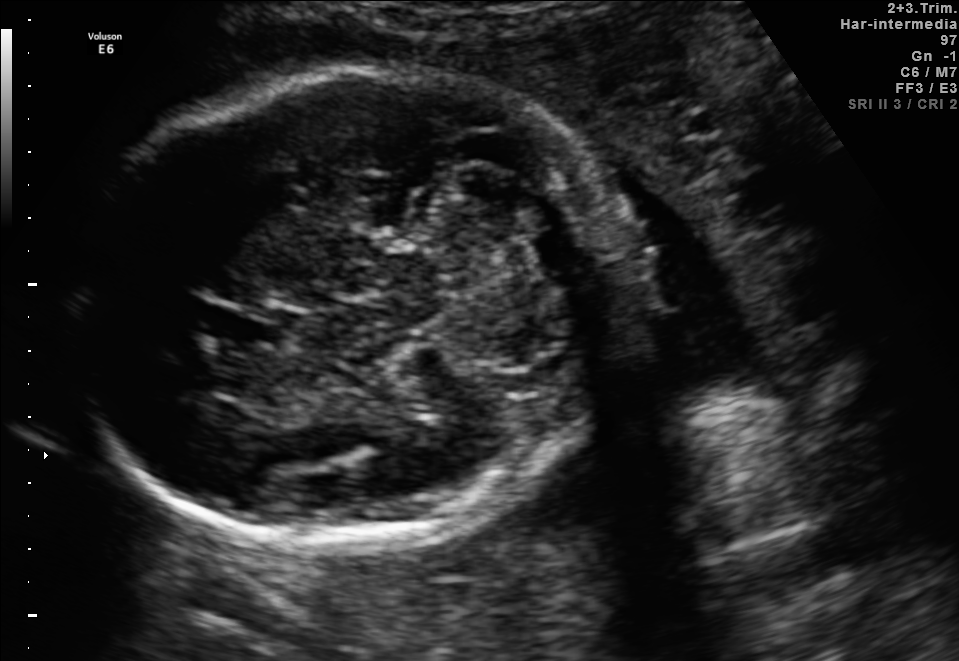
Which standard ultrasound plane is shown: fetal abdomen, fetal brain, fetal femur, fetal thorax, maternal cervix, or other? If it's fetal brain and one of the three standard brain planes (trans-thalamic, trans-cerebellum, trans-ventricular), name which.

Fetal brain (trans-cerebellum plane)